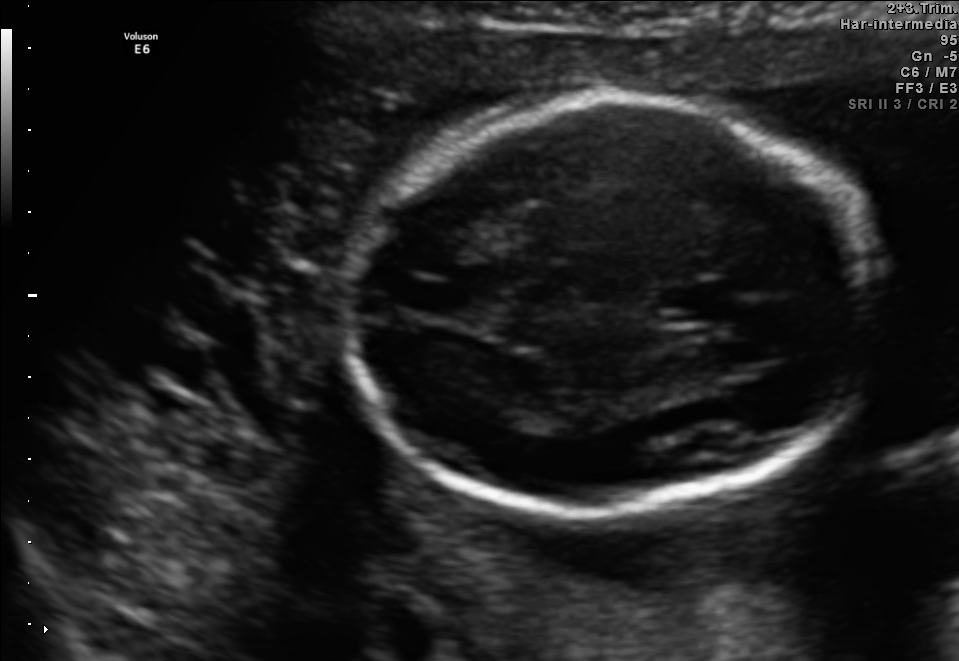
Fetal brain, trans-thalamic plane. Give [x1,y1,x2,y2] bounding boxes for each visible structure among: fetal head, CSP, LV.

Head: [345,100,880,509]
CSP: [660,280,730,324]